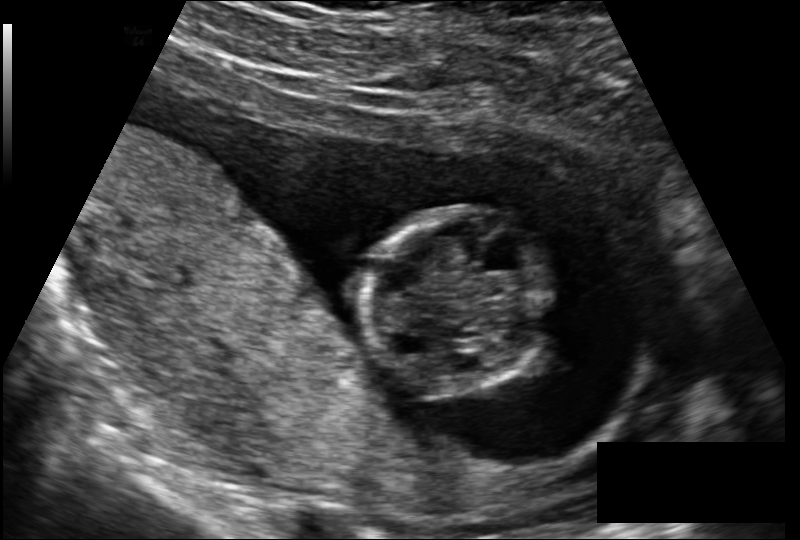
Estimate the fetal head circumference from this 2D ultrasound.

Head circumference: 82.3 mm (image width 105.1 mm).